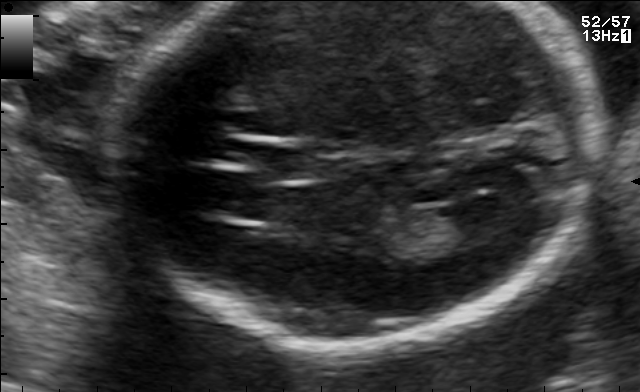
Fetal brain, trans-ventricular plane. Locate the lateral ventricle.

Lateral ventricle: [435,185,521,247]